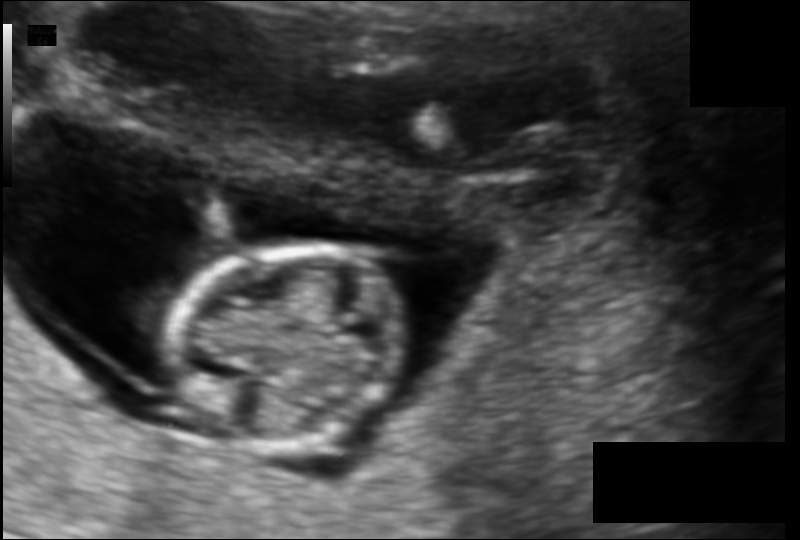
Measure the fetal head circumference shown in this ultrasound image. Image width: 83.9 mm.

Head circumference: 75.8 mm.